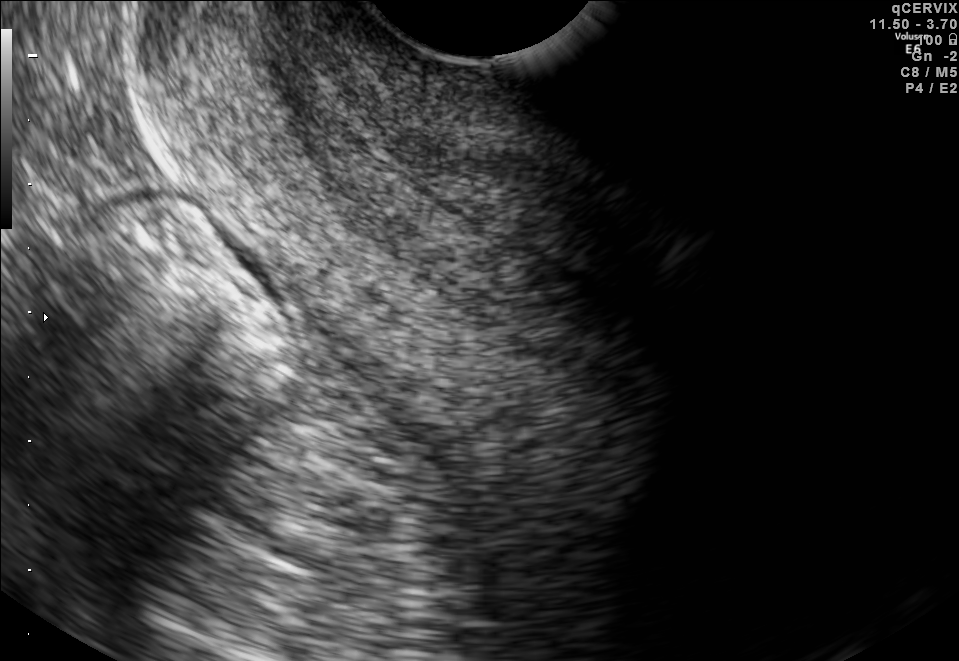
Which standard ultrasound plane is shown: fetal abdomen, fetal brain, fetal femur, fetal thorax, maternal cervix, or other? If it's fetal brain and one of the three standard brain planes (trans-thalamic, trans-cerebellum, trans-ventricular), name which.

Maternal cervix